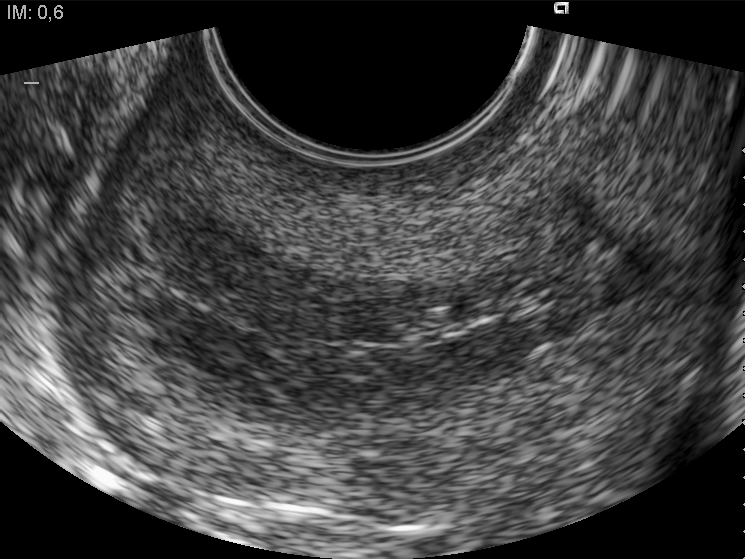
Which standard ultrasound plane is shown: fetal abdomen, fetal brain, fetal femur, fetal thorax, maternal cervix, or other? If it's fetal brain and one of the three standard brain planes (trans-thalamic, trans-cerebellum, trans-ventricular), name which.

Maternal cervix